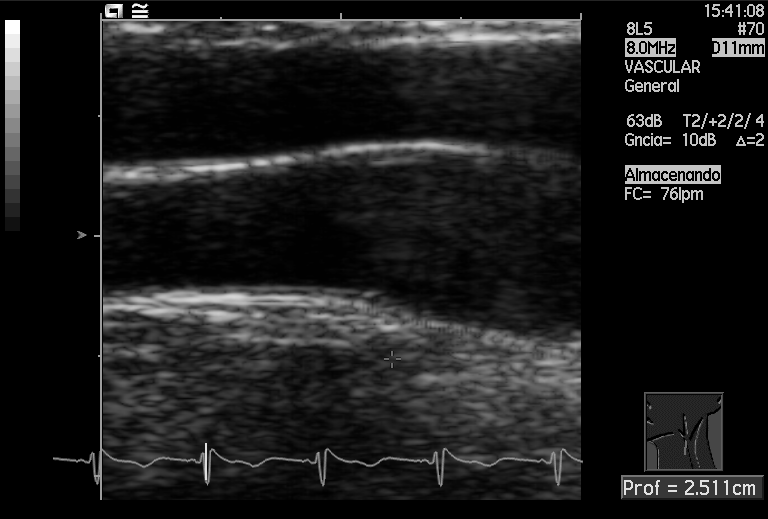
This is a 2D ultrasound frame. Does it show fetal abdomen, fetal brain, fetal femur, fetal thorax, maternal cervix, or other? If it's fetal brain and one of the three standard brain planes (trans-thalamic, trans-cerebellum, trans-ventricular), name which.

Other